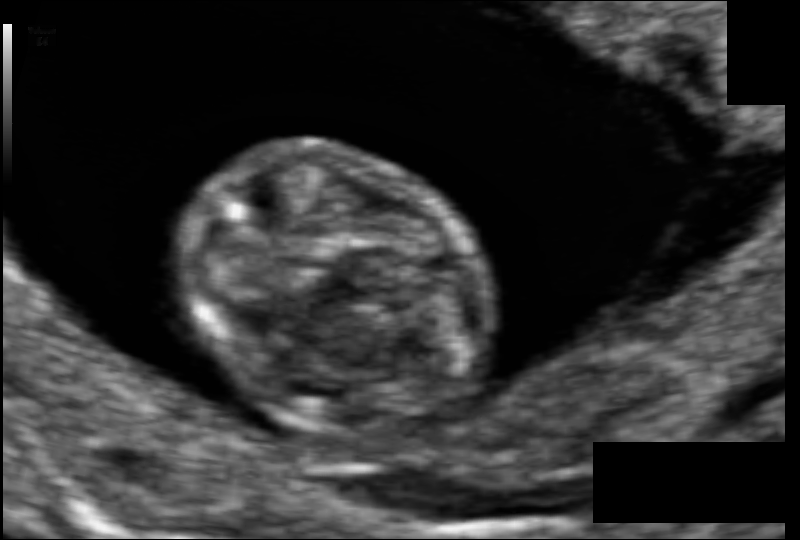
Estimate the fetal head circumference from this 2D ultrasound. Image width: 49.0 mm.

Head circumference: 59.8 mm.